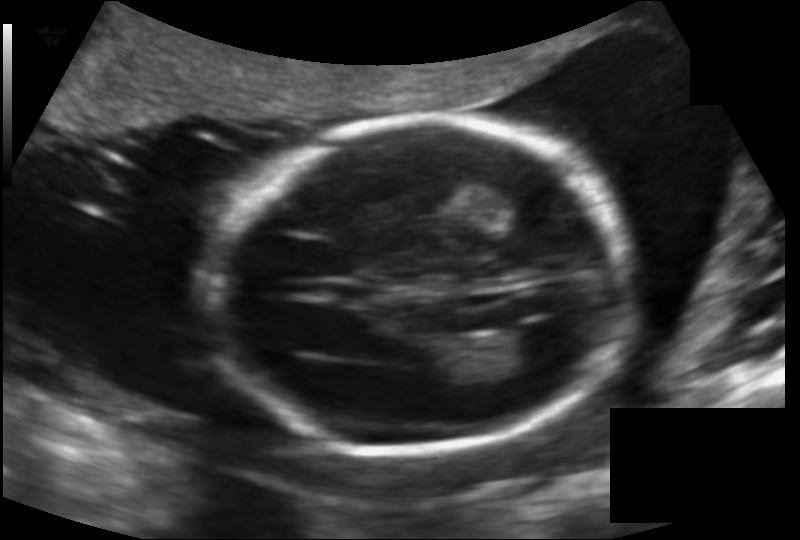
From this fetal ultrasound, estimate the head circumference (image width 113.7 mm).

Head circumference: 175.0 mm.